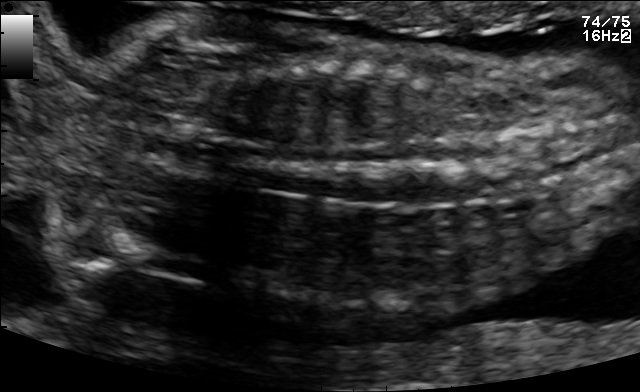
Which standard ultrasound plane is shown: fetal abdomen, fetal brain, fetal femur, fetal thorax, maternal cervix, or other? If it's fetal brain and one of the three standard brain planes (trans-thalamic, trans-cerebellum, trans-ventricular), name which.

Other